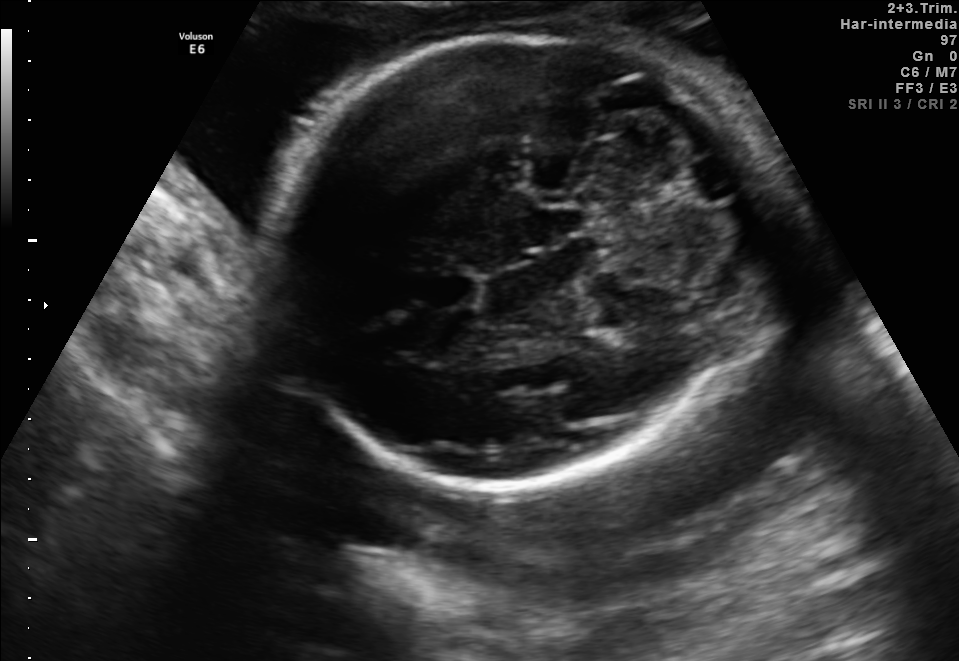
Fetal brain, trans-cerebellum plane. Give [x1,y1,x2,y2] bounding boxes for each visible structure among: fetal head, CSP, LV.

Head: [276,30,757,493]
CSP: [413,271,477,308]